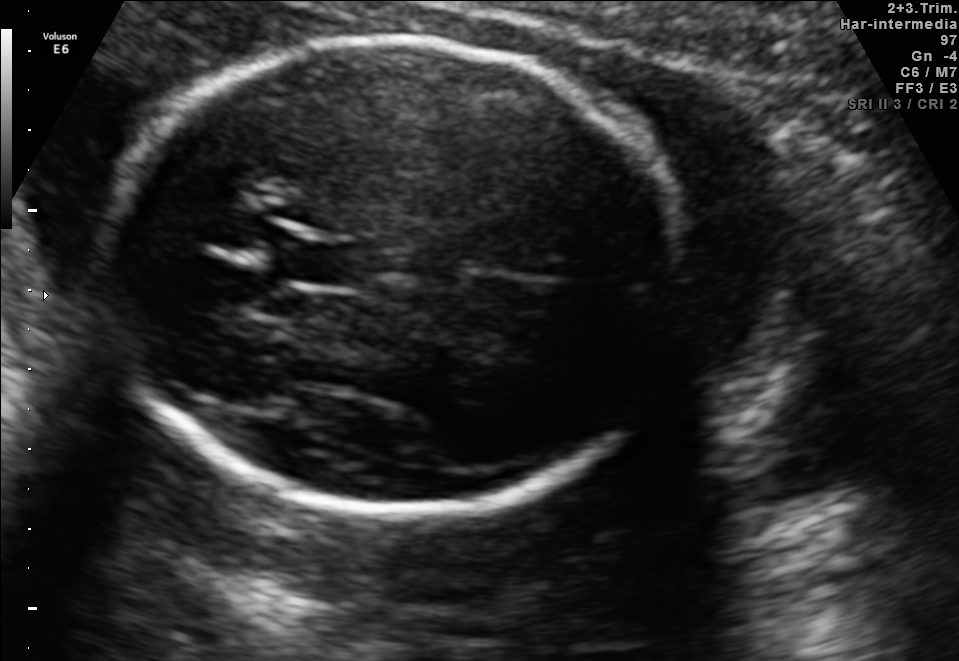
Fetal brain, trans-thalamic plane. Where is the cavum septum pellucidum?

CSP bounding box: [280,239,364,288]